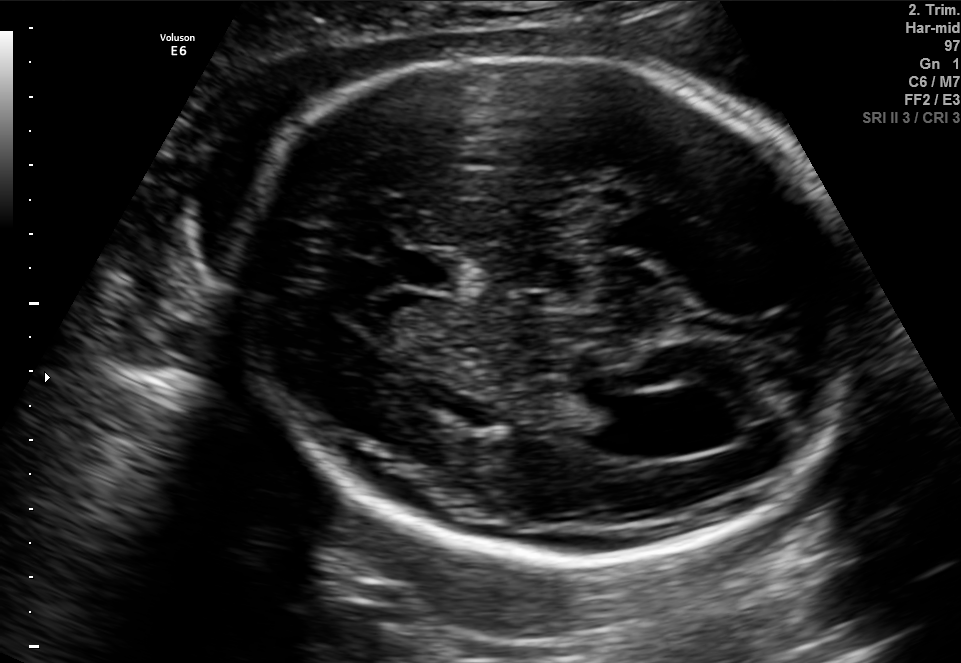
This is a 2D ultrasound frame. Does it show fetal abdomen, fetal brain, fetal femur, fetal thorax, maternal cervix, or other? If it's fetal brain and one of the three standard brain planes (trans-thalamic, trans-cerebellum, trans-ventricular), name which.

Fetal brain (trans-ventricular plane)